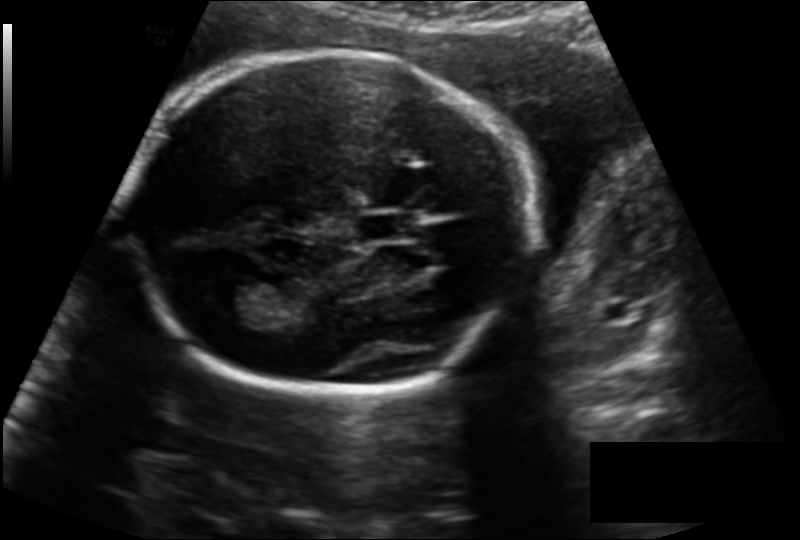
Fetal head ultrasound. Image width: 122.1 mm. Give [x1,y1,x2,y2] bounding boxes for each visible structure among: fetal head, CSP, LV.

Head: [128,51,529,395]
CSP: [356,210,415,245]
Lateral ventricle: [201,269,264,323]